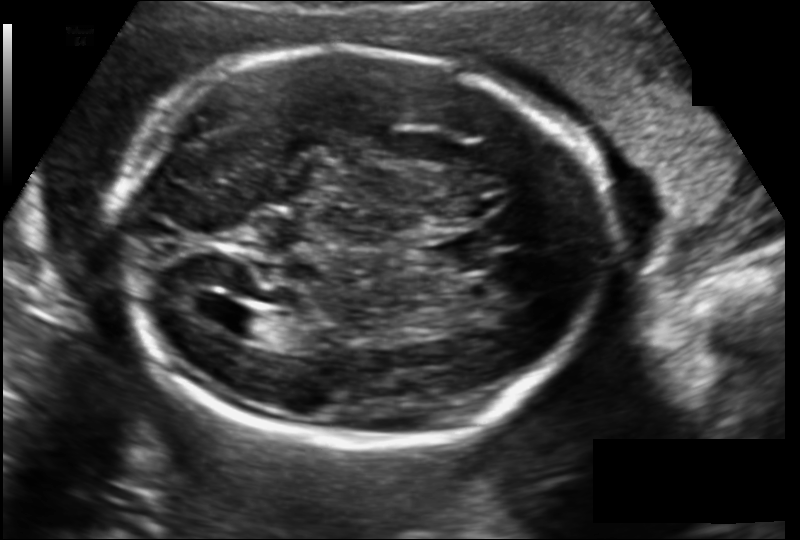
What is the fetal head circumference? Image width is 119.2 mm.

214.0 mm